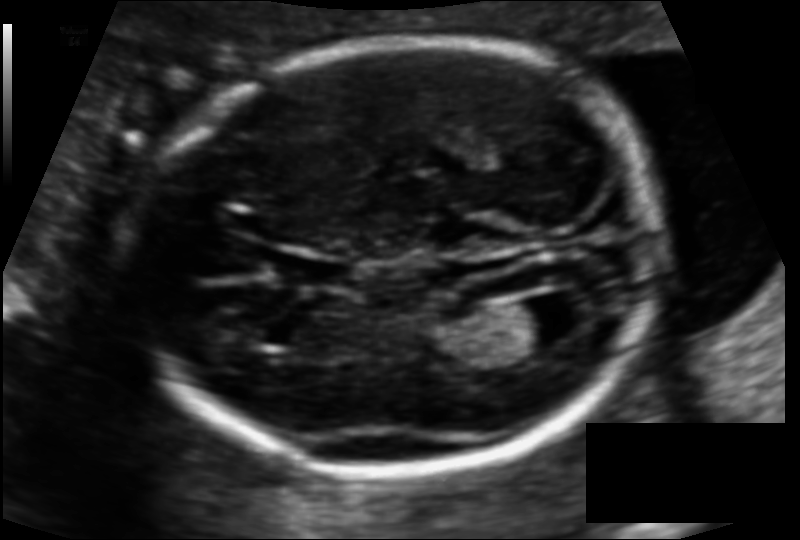
Estimate the fetal head circumference from this 2D ultrasound. Image width: 88.1 mm.

Head circumference: 168.6 mm.